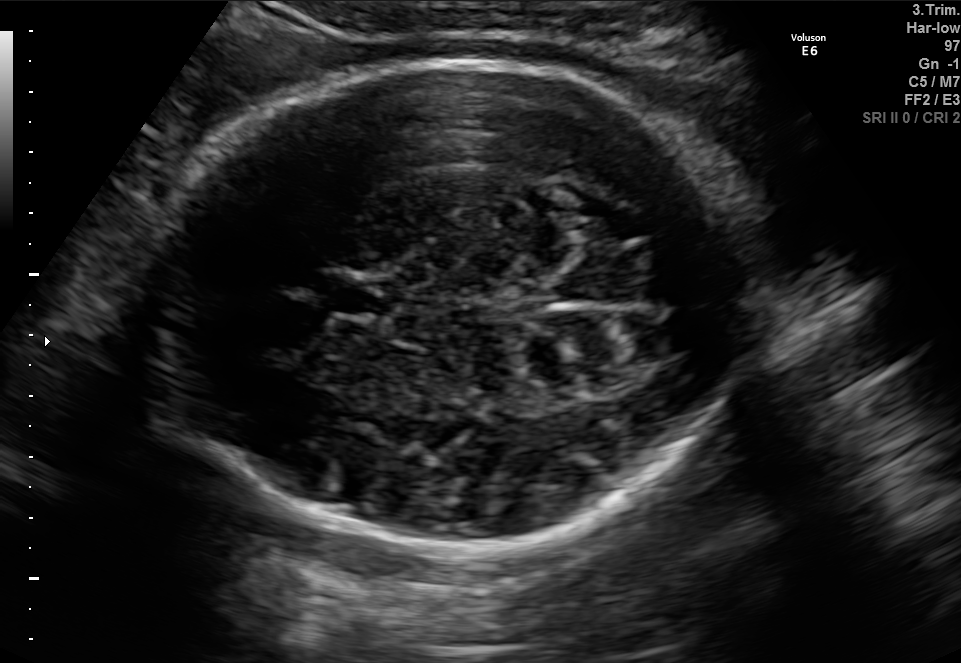
Fetal brain, trans-thalamic plane. Locate the cavum septum pellucidum.

CSP: [320,278,383,319]